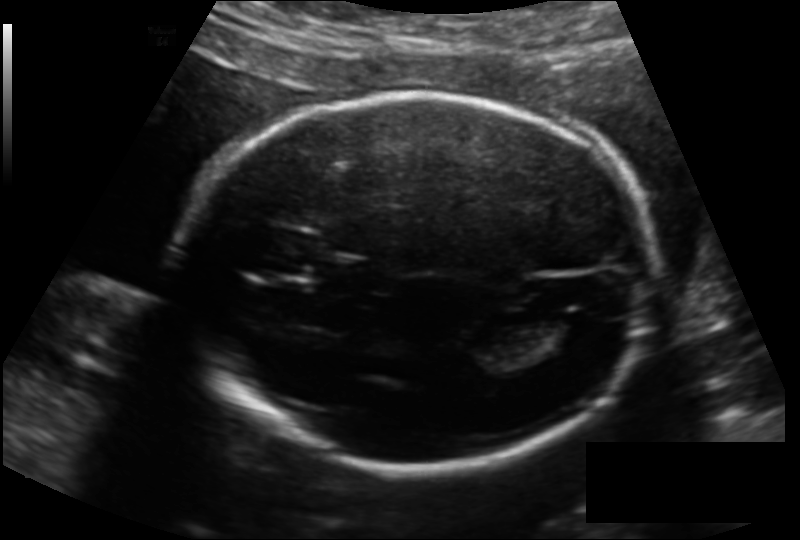
Fetal head ultrasound. Image width: 120.8 mm. Locate the lateral ventricle.

Lateral ventricle: [534,306,600,354]